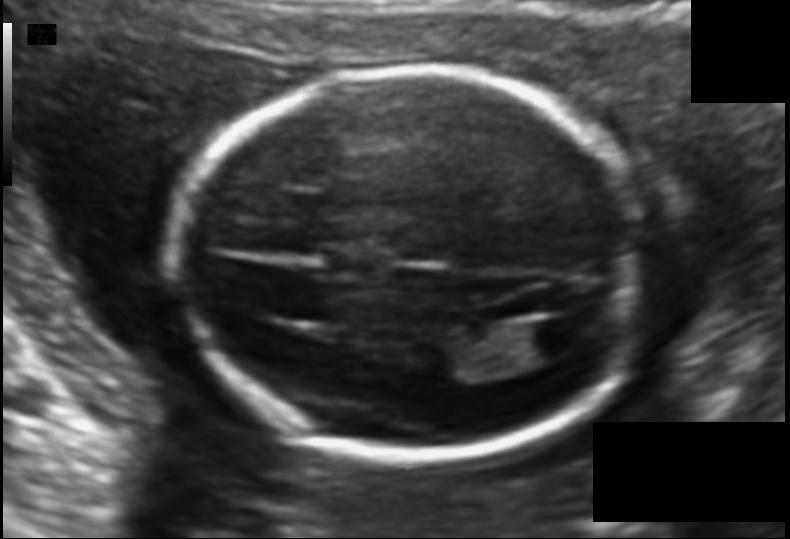
In this fetal head ultrasound, give the bounding box of the fetal head. Image width: 95.9 mm.

[178,68,653,459]